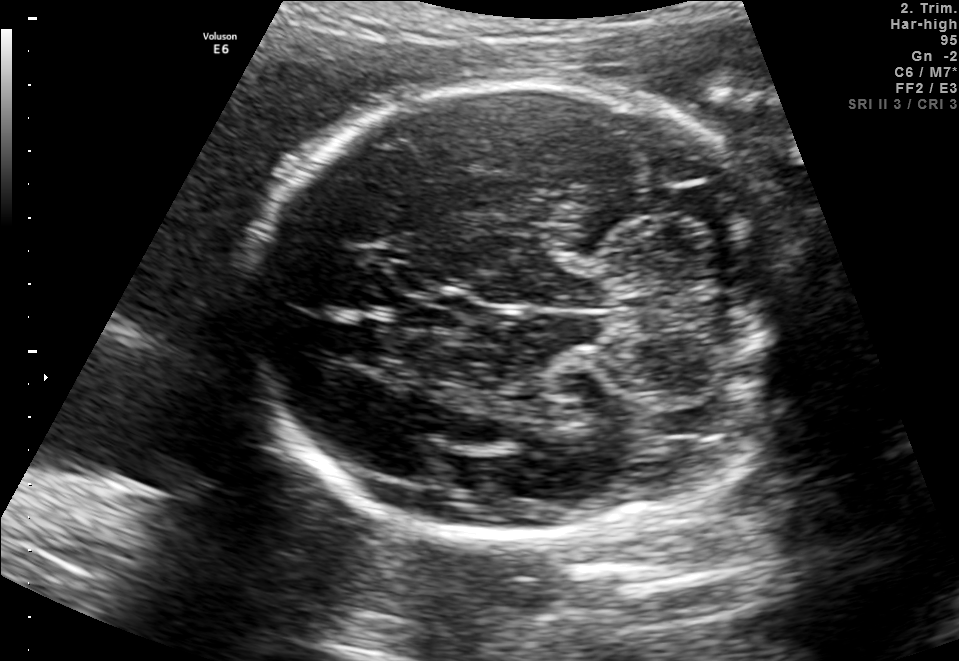
Which standard ultrasound plane is shown: fetal abdomen, fetal brain, fetal femur, fetal thorax, maternal cervix, or other? If it's fetal brain and one of the three standard brain planes (trans-thalamic, trans-cerebellum, trans-ventricular), name which.

Fetal brain (trans-cerebellum plane)